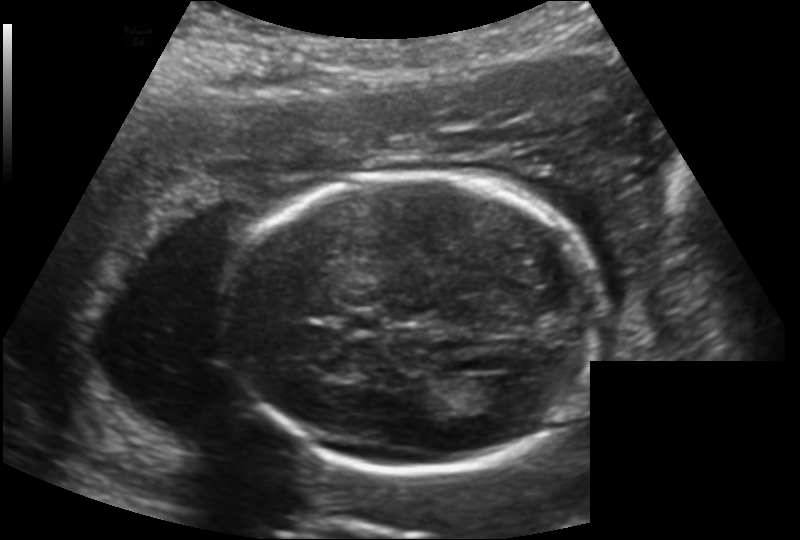
Fetal head ultrasound. Image width: 135.0 mm. Where is the cavum septum pellucidum?

CSP bounding box: [341,311,383,333]